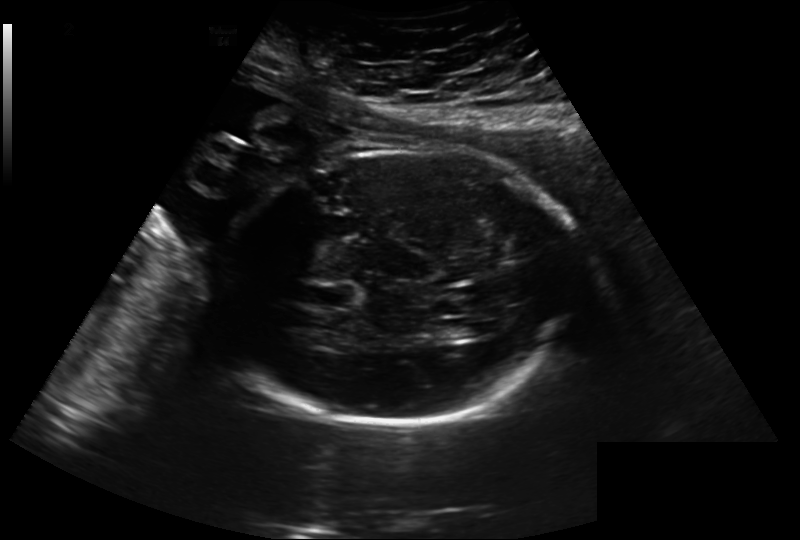
In this fetal head ultrasound, give the bounding box of the fetal head. Image width: 208.3 mm.

[215,150,576,423]